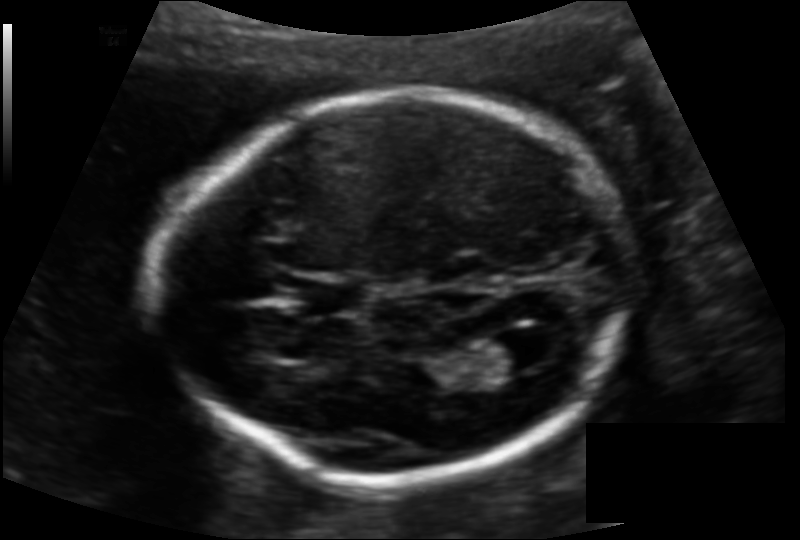
Estimate the fetal head circumference from this 2D ultrasound.

Head circumference: 177.1 mm (image width 102.7 mm).